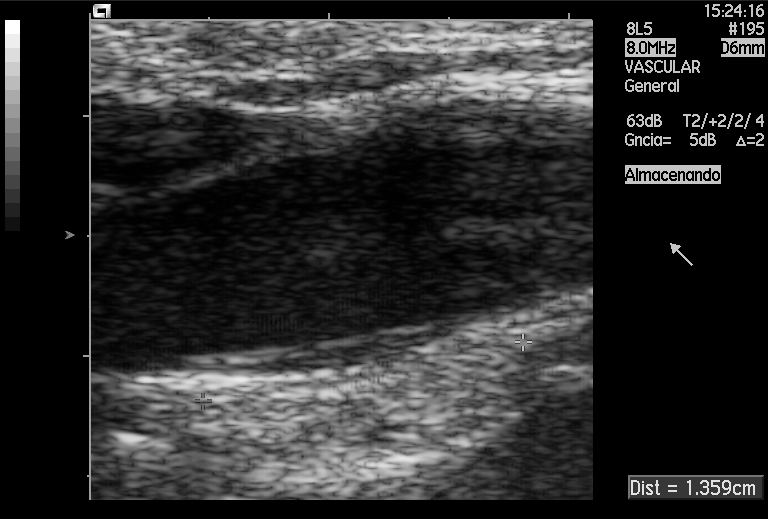
This is a 2D ultrasound frame. Does it show fetal abdomen, fetal brain, fetal femur, fetal thorax, maternal cervix, or other? If it's fetal brain and one of the three standard brain planes (trans-thalamic, trans-cerebellum, trans-ventricular), name which.

Other